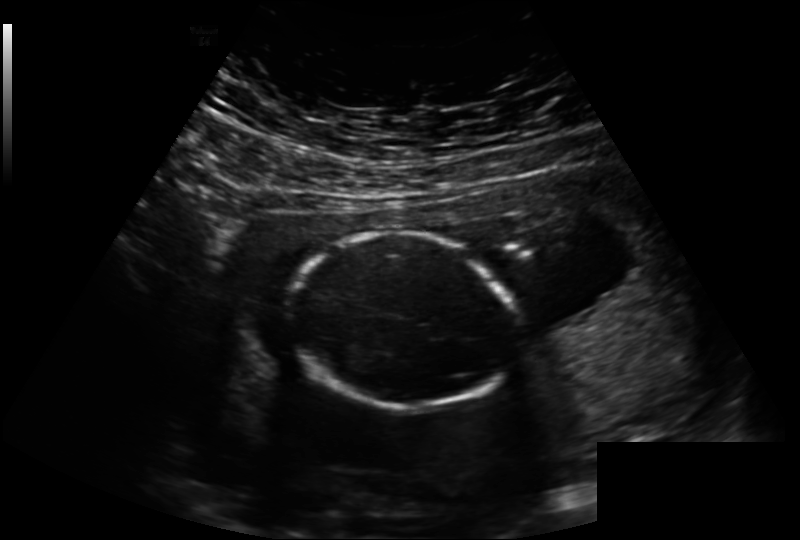
Fetal head ultrasound. Image width: 177.0 mm. Locate the fetal head.

Head: [290,232,518,409]